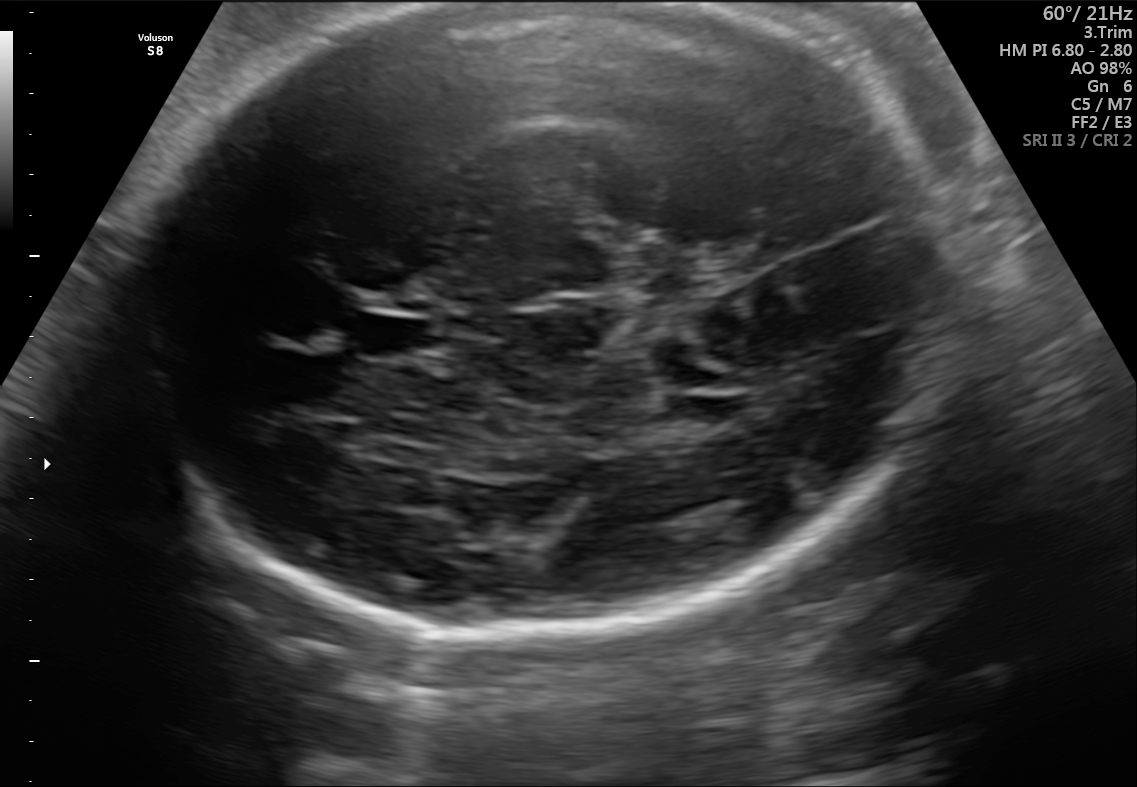
Fetal brain, trans-thalamic plane. Where is the fetal head?

Head bounding box: [128,4,950,645]